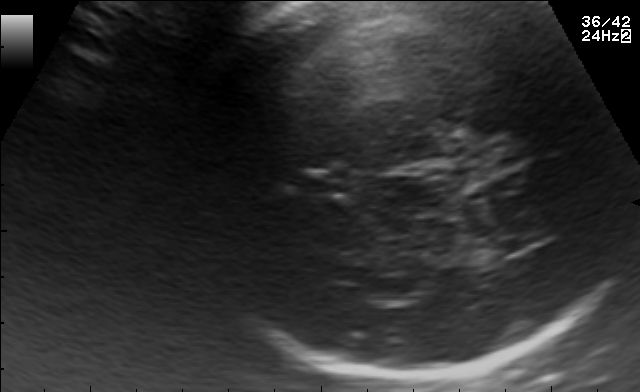
Fetal brain, trans-thalamic plane. Give [x1,y1,x2,y2] bounding boxes for each visible structure among: fetal head, CSP, LV.

Head: [182,2,627,378]
CSP: [296,172,349,194]